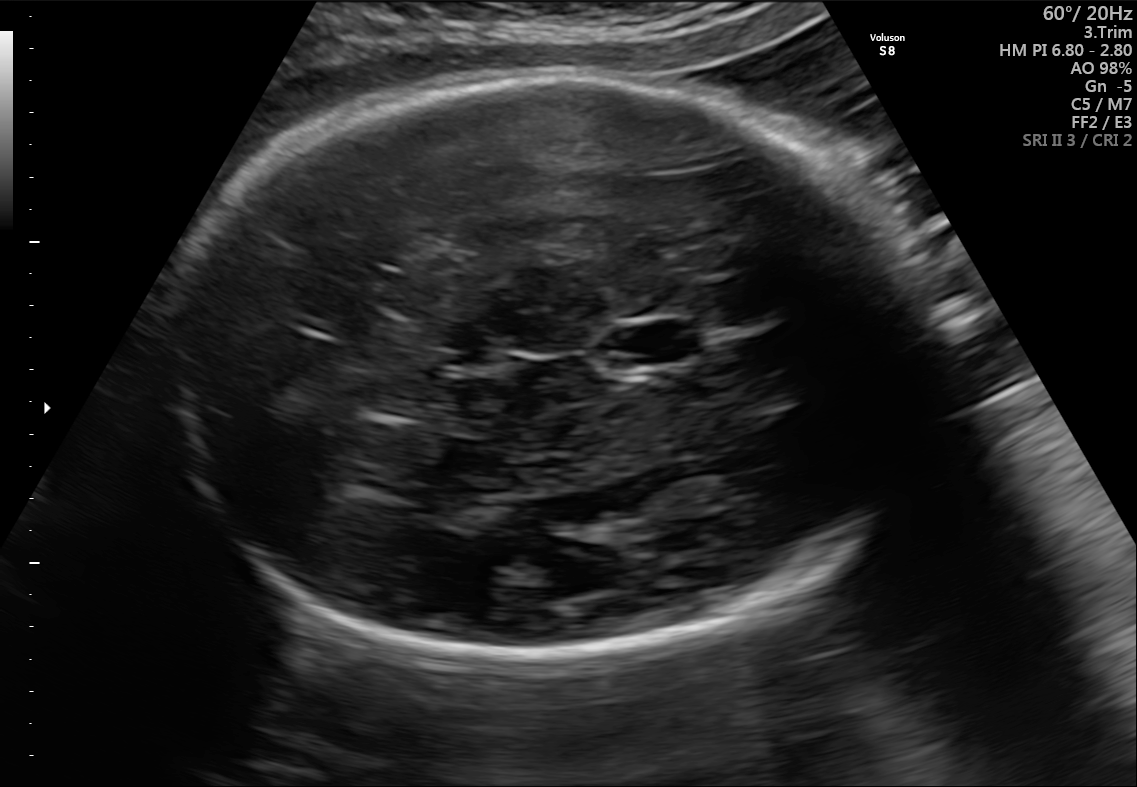
Classify this ultrasound image as one of these — fetal abdomen, fetal brain, fetal femur, fetal thorax, maternal cervix, or other. If it's fetal brain and one of the three standard brain planes (trans-thalamic, trans-cerebellum, trans-ventricular), name which.

Fetal brain (trans-thalamic plane)